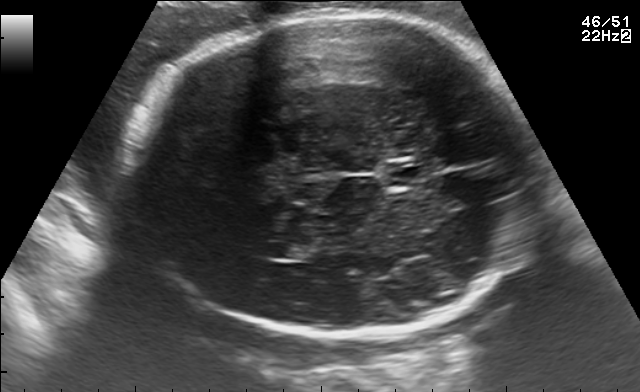
Fetal brain, trans-thalamic plane. Locate the cavum septum pellucidum.

CSP: [387,161,427,187]